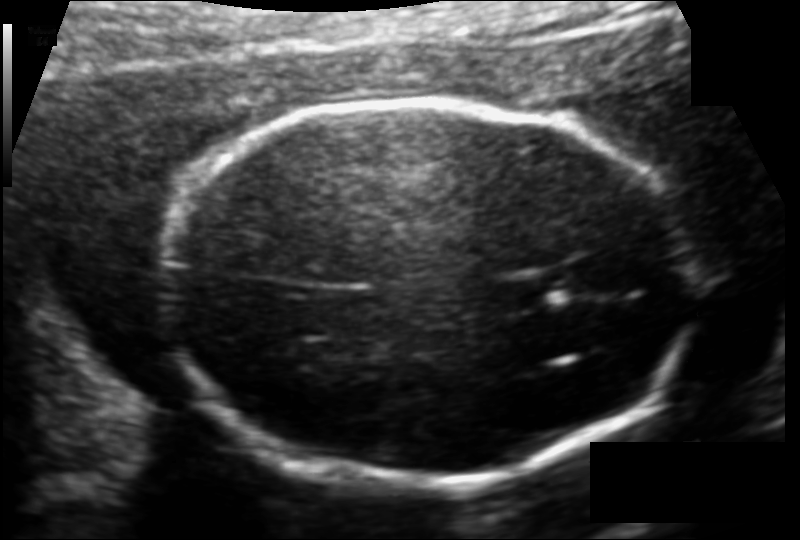
Fetal head ultrasound. Image width: 95.0 mm. Give [x1,y1,x2,y2] bounding boxes for each visible structure among: fetal head, CSP, LV.

Head: [166,101,694,488]
CSP: [494,267,563,313]